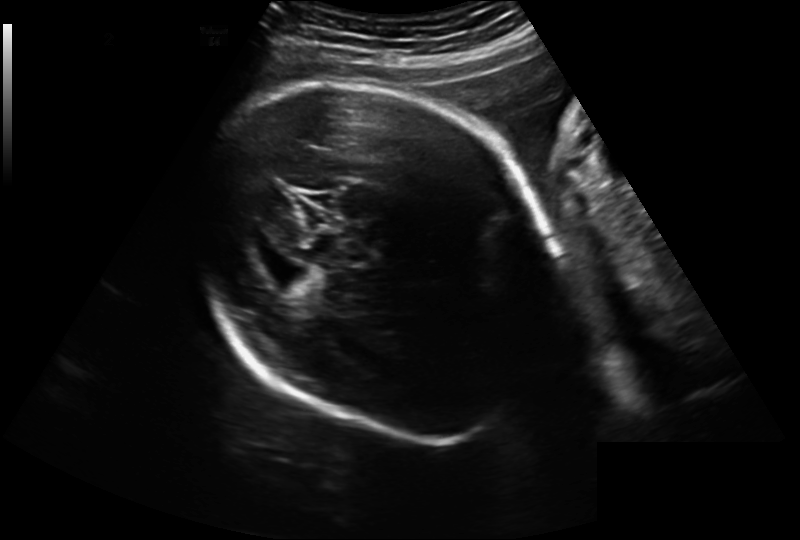
Estimate the fetal head circumference from this 2D ultrasound.

Head circumference: 280.5 mm (image width 192.7 mm).